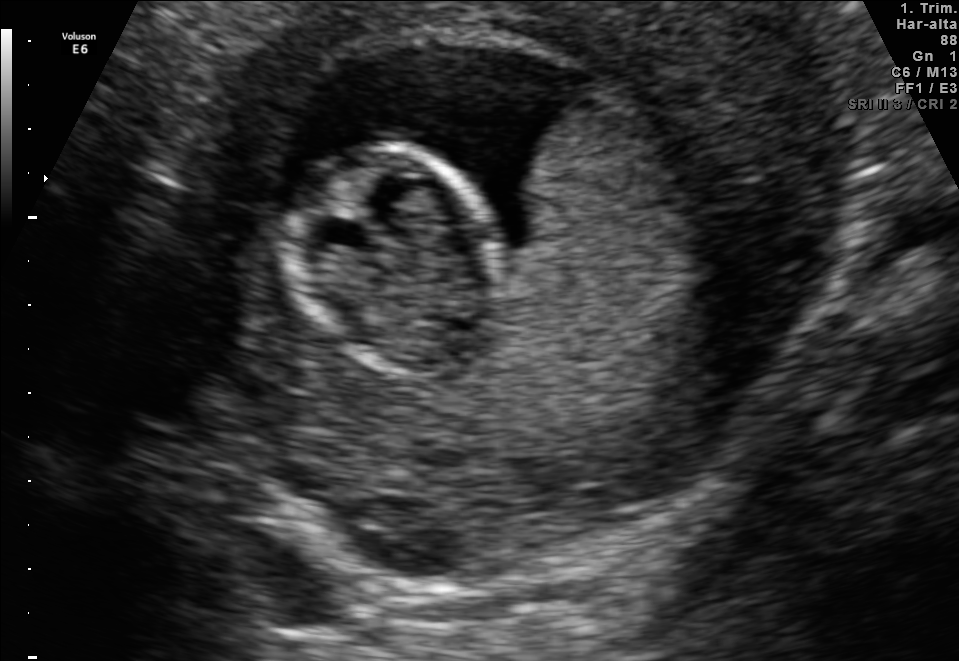
Which standard ultrasound plane is shown: fetal abdomen, fetal brain, fetal femur, fetal thorax, maternal cervix, or other? If it's fetal brain and one of the three standard brain planes (trans-thalamic, trans-cerebellum, trans-ventricular), name which.

Fetal brain